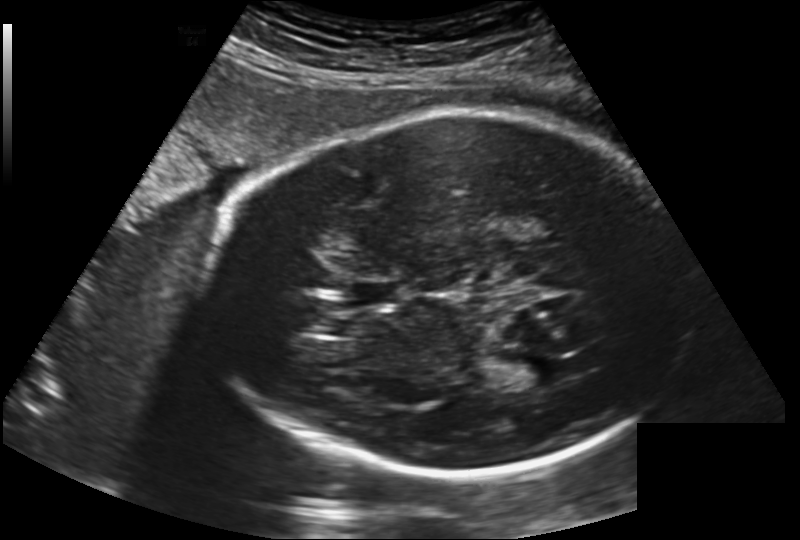
In this fetal head ultrasound, give the bounding box of the cavum septum pellucidum. Image width: 161.7 mm.

[352,279,401,308]